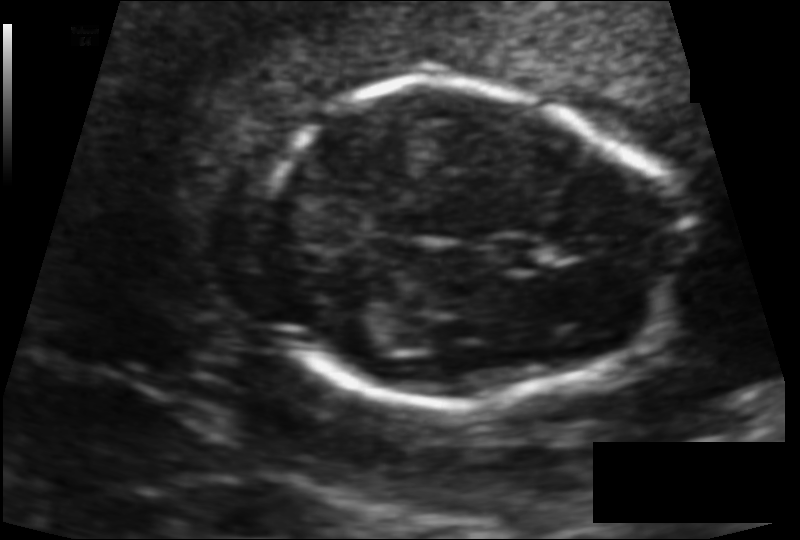
What is the fetal head circumference? Image width is 80.4 mm.

121.3 mm